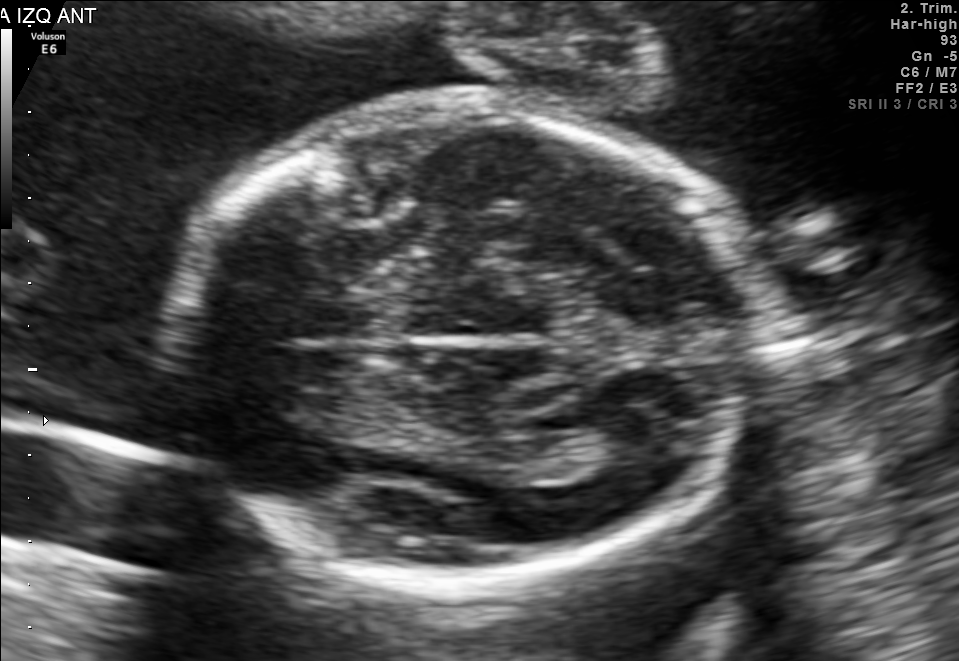
Fetal brain, trans-thalamic plane. Locate the fetal head.

Head: [177,103,750,584]